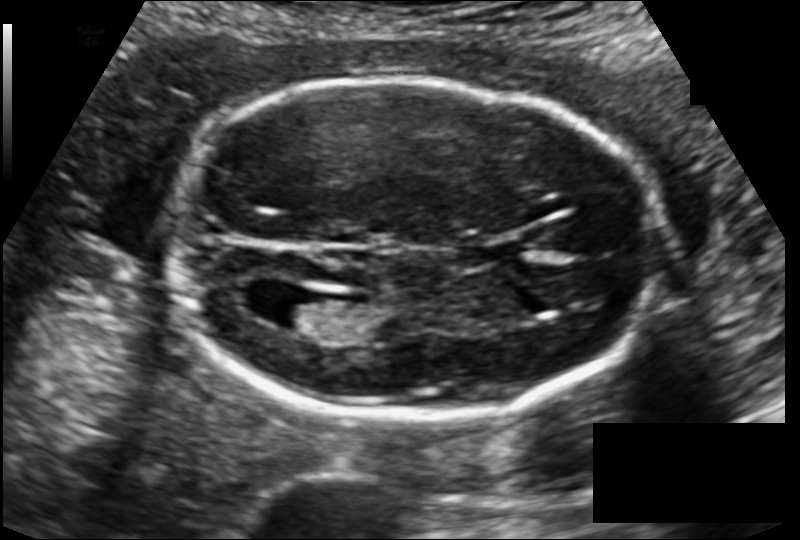
Measure the fetal head circumference shown in this ultrasound image. Image width: 103.4 mm.

Head circumference: 174.7 mm.